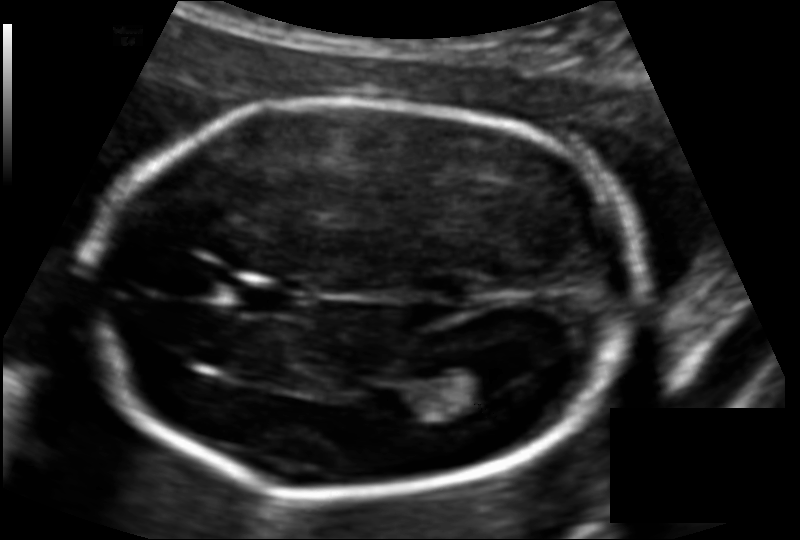
Fetal head ultrasound. Image width: 93.9 mm. Locate the cavum septum pellucidum.

CSP: [232,277,312,322]